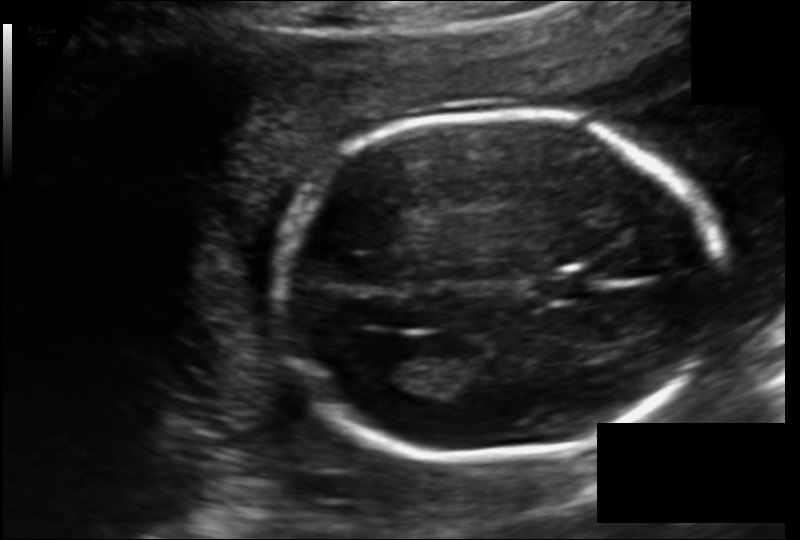
In this fetal head ultrasound, give the bounding box of the lateral ventricle. Image width: 107.8 mm.

[368,346,439,396]